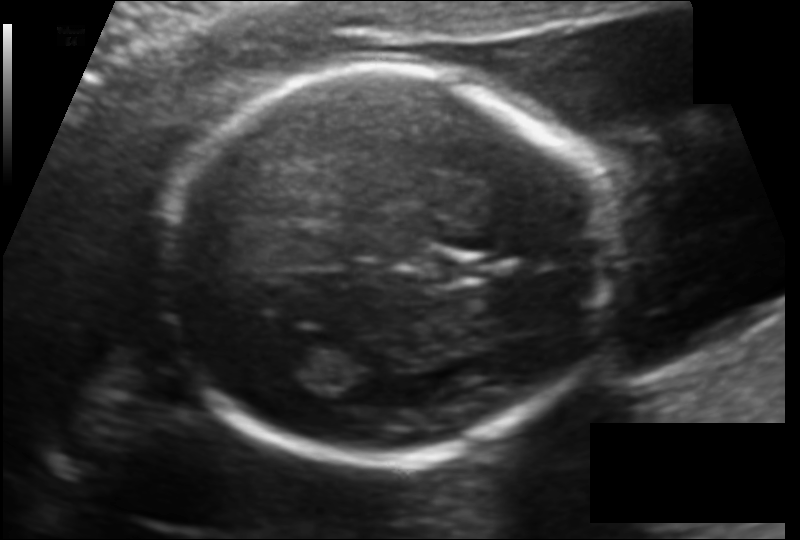
In this fetal head ultrasound, give bounding boxes for the head outline, cavum septum pellucidum (CSP), and lateral ventricle (LV), where visible. Image width: 98.0 mm.

Head: [156,69,606,462]